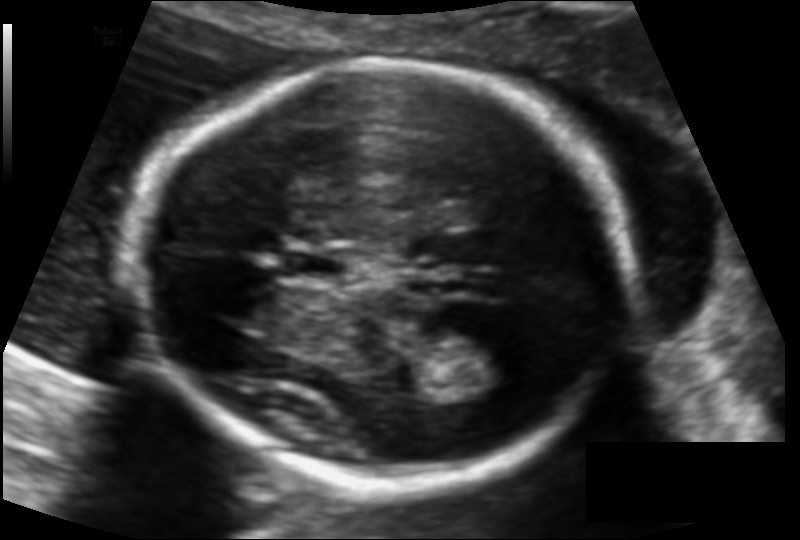
Fetal head ultrasound. Image width: 90.8 mm. Locate the cavum septum pellucidum.

CSP: [284,249,346,283]